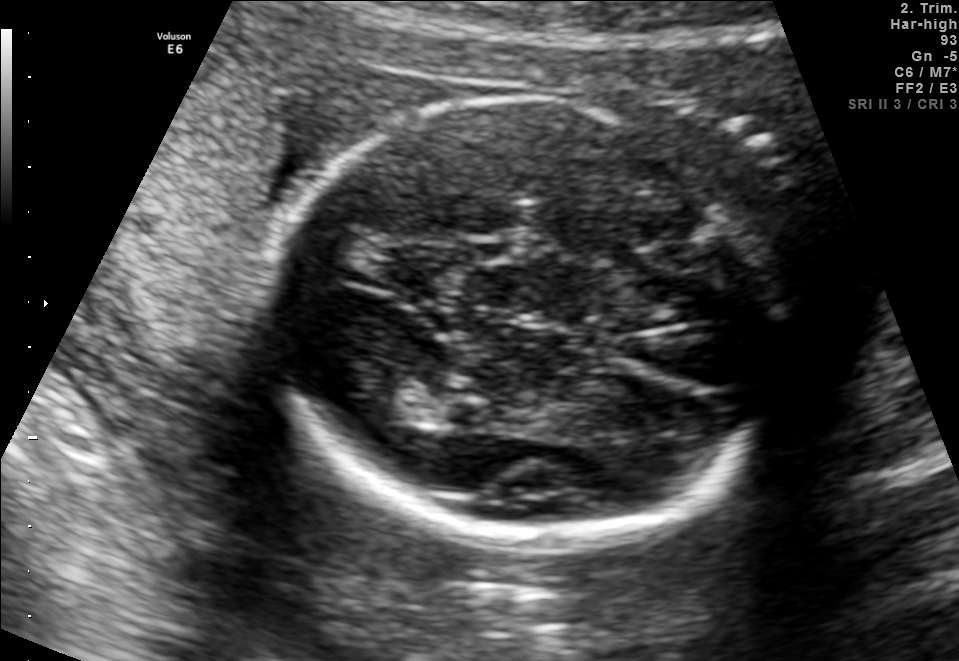
Fetal brain, trans-thalamic plane. Locate the fetal head.

Head: [259,97,802,540]